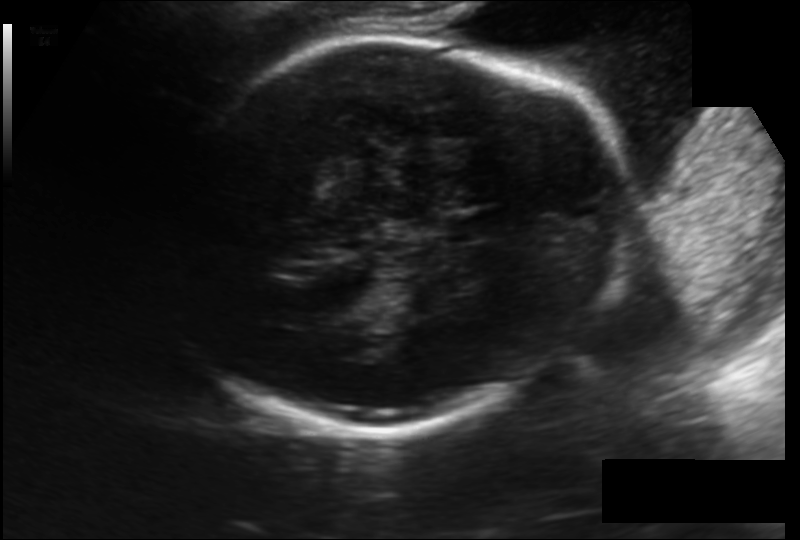
What is the fetal head circumference? Image width is 139.5 mm.

244.8 mm